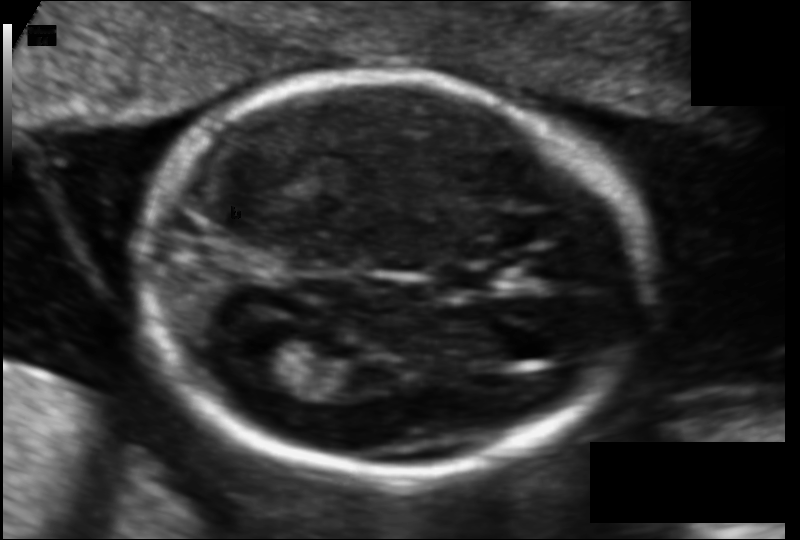
In this fetal head ultrasound, give bounding boxes for the head outline, cavum septum pellucidum (CSP), and lateral ventricle (LV), where visible. Image width: 83.2 mm.

Head: [136,74,644,475]
CSP: [434,265,501,292]
Lateral ventricle: [223,314,313,391]